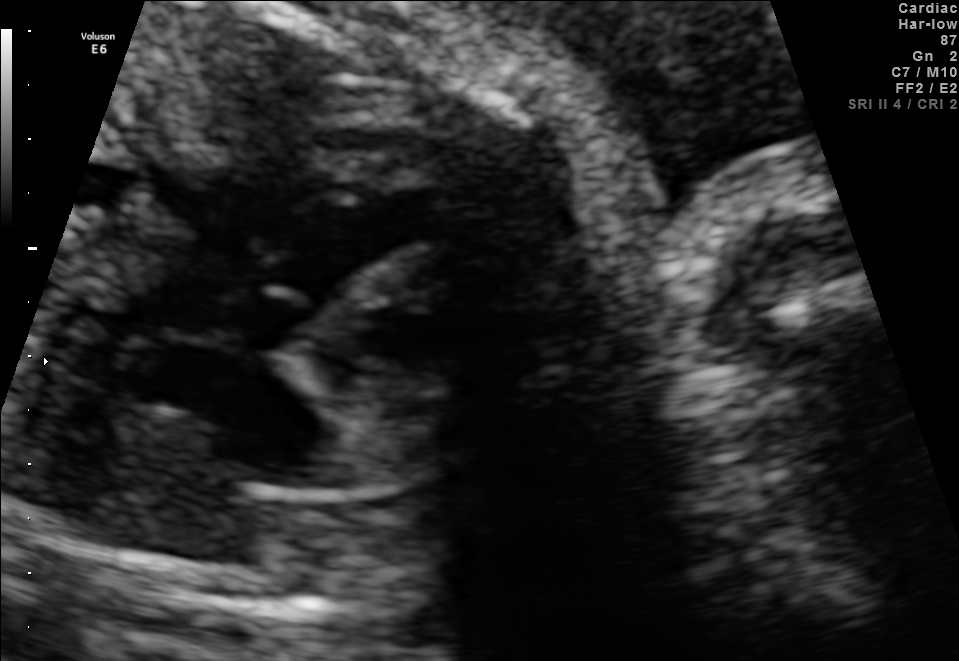
Which standard ultrasound plane is shown: fetal abdomen, fetal brain, fetal femur, fetal thorax, maternal cervix, or other? If it's fetal brain and one of the three standard brain planes (trans-thalamic, trans-cerebellum, trans-ventricular), name which.

Fetal thorax